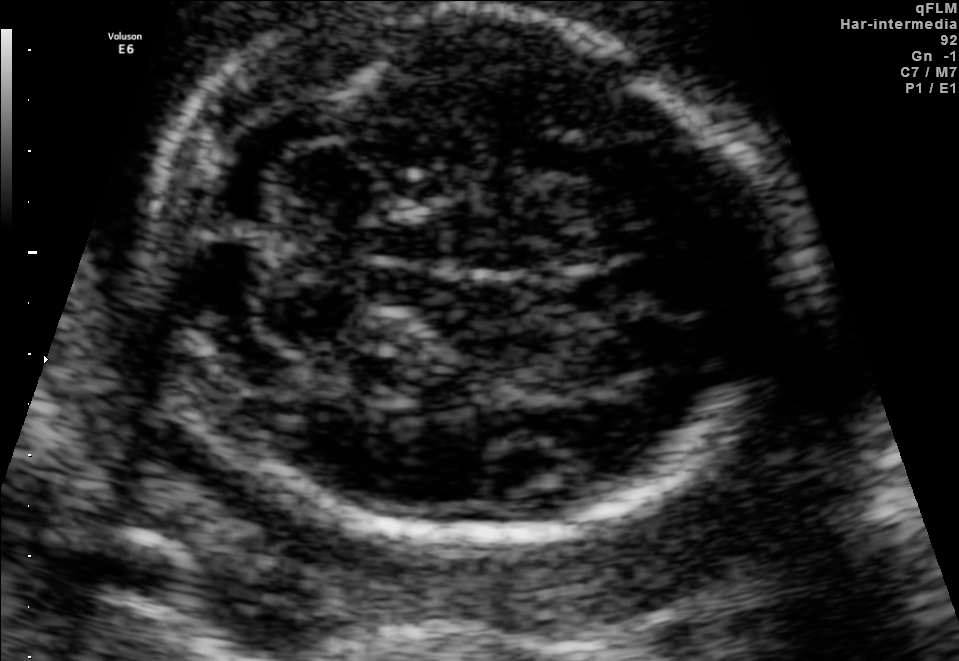
Fetal brain, trans-cerebellum plane. Where is the fetal head?

Head bounding box: [147,8,772,537]